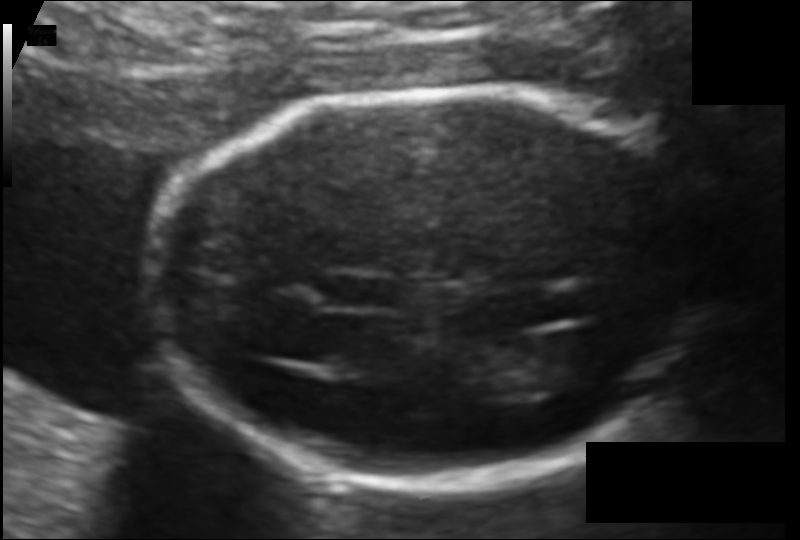
Fetal head ultrasound. Image width: 82.4 mm. Locate the fetal head and, if visible, the cavum septum pellucidum (CSP) and lateral ventricle (LV). Give bounding boxes as [x1,y1,x2,y2].

Head: [157,92,685,482]